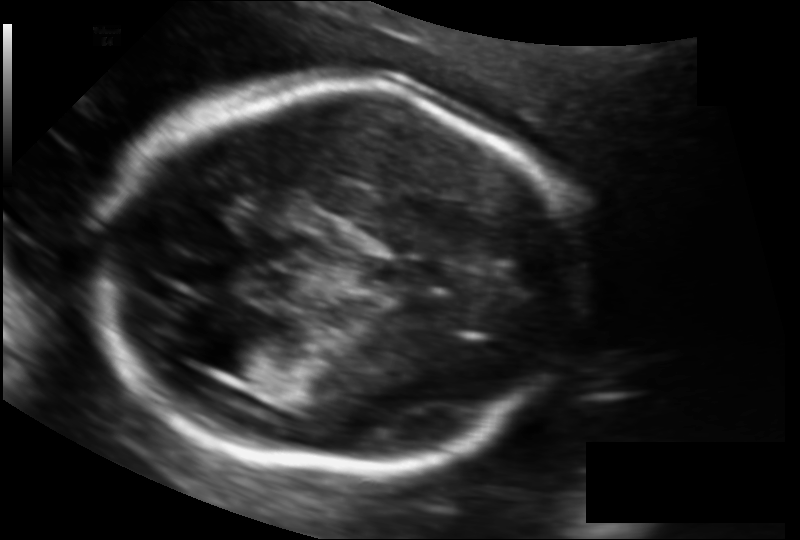
Fetal head ultrasound. Image width: 96.6 mm. Give [x1,y1,x2,y2] bounding boxes for each visible structure among: fetal head, CSP, LV.

Head: [92,80,581,468]